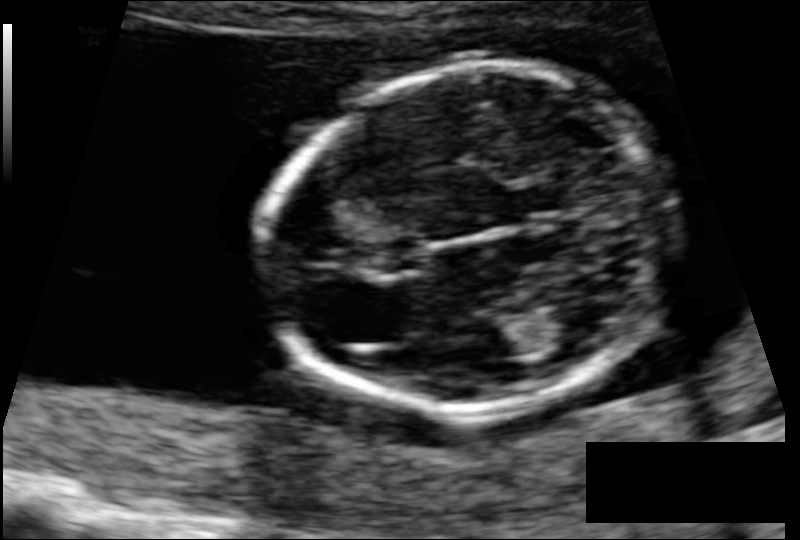
Fetal head ultrasound. Image width: 70.5 mm. Locate the lateral ventricle.

Lateral ventricle: [537,300,608,351]